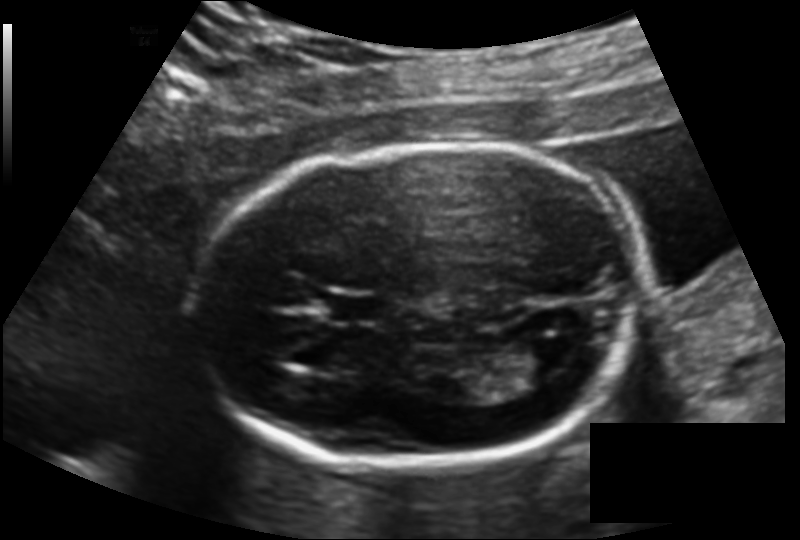
Fetal head ultrasound. Image width: 109.3 mm. Give [x1,y1,x2,y2] bounding boxes for each visible structure among: fetal head, CSP, LV.

Head: [188,145,644,466]
CSP: [327,296,381,323]
Lateral ventricle: [510,322,585,387]